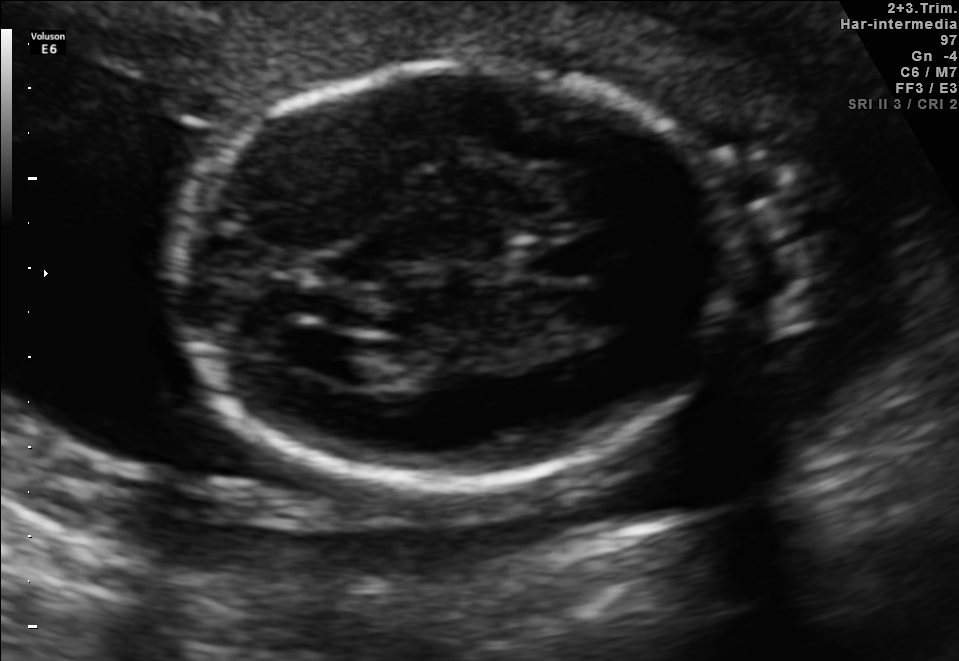
Fetal brain, trans-ventricular plane. Where is the lateral ventricle?

Lateral ventricle bounding box: [266,316,370,387]